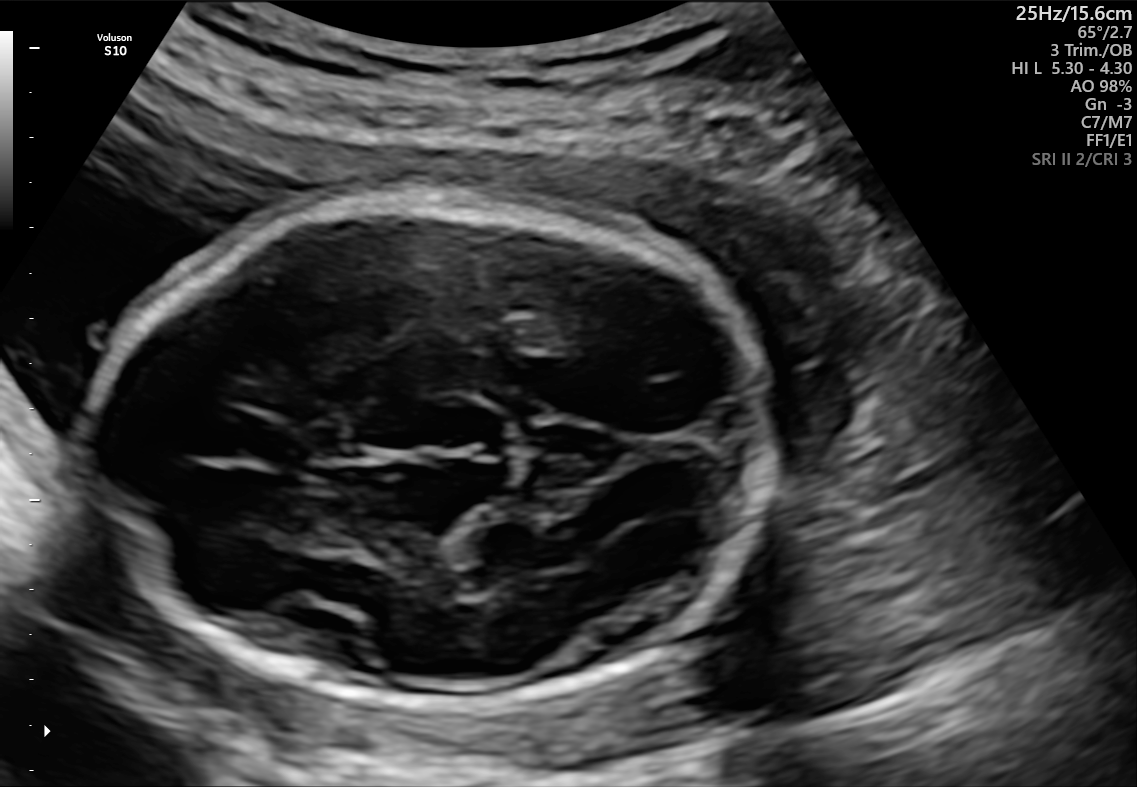
Classify this ultrasound image as one of these — fetal abdomen, fetal brain, fetal femur, fetal thorax, maternal cervix, or other. If it's fetal brain and one of the three standard brain planes (trans-thalamic, trans-cerebellum, trans-ventricular), name which.

Fetal brain (trans-thalamic plane)